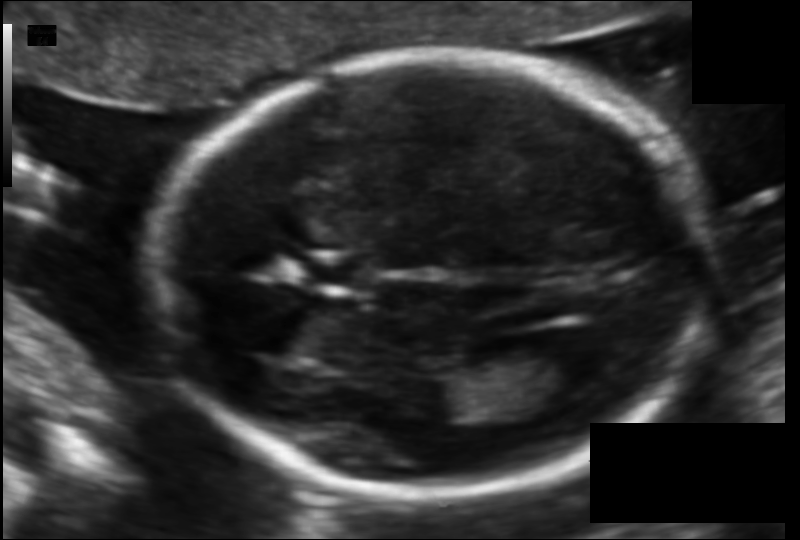
Fetal head ultrasound. Image width: 83.8 mm. Locate the lateral ventricle.

Lateral ventricle: [517,324,614,407]